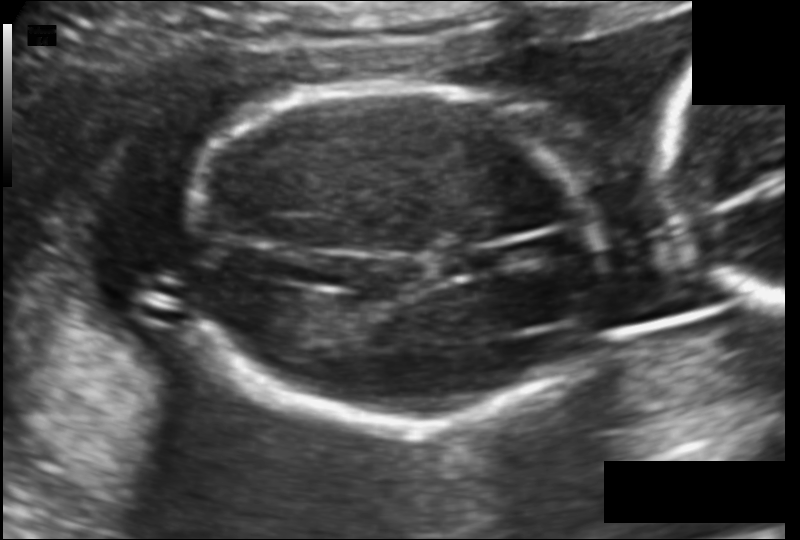
Fetal head ultrasound. Image width: 94.3 mm. Locate the fetal head.

Head: [183,83,601,425]